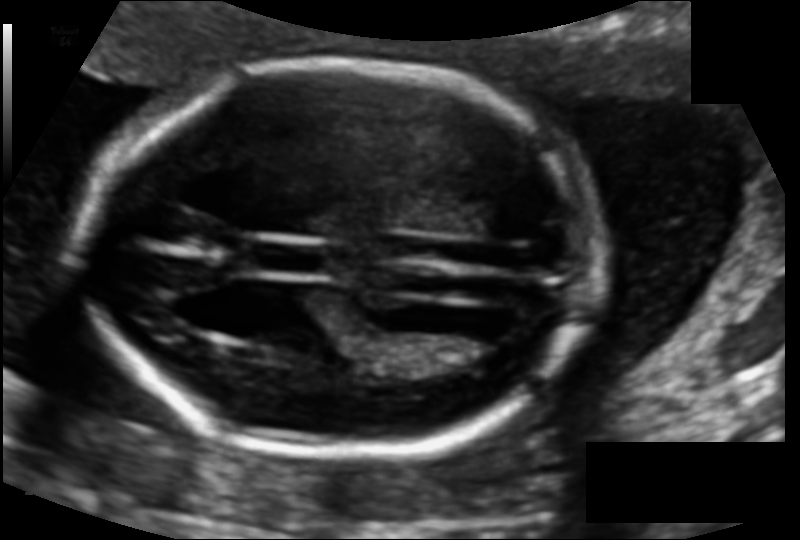
Fetal head ultrasound. Image width: 88.3 mm. Locate the cavum septum pellucidum.

CSP: [255,239,325,275]